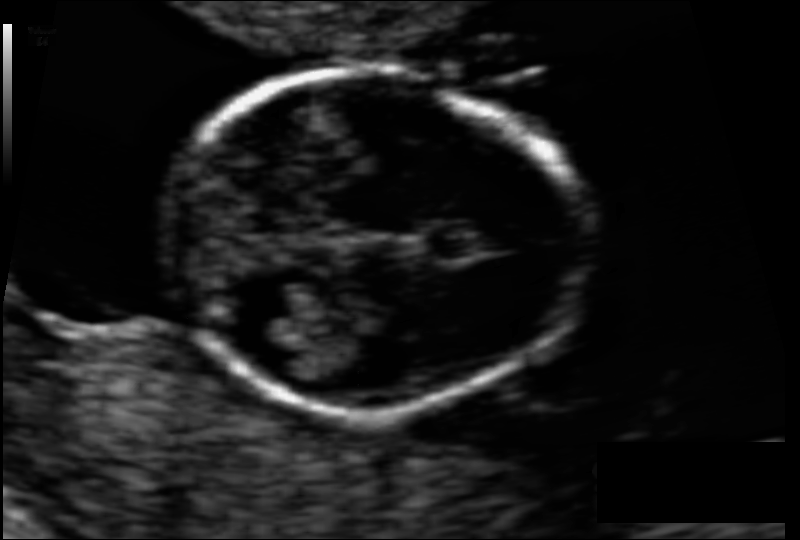
In this fetal head ultrasound, give bounding boxes for the head outline, cavum septum pellucidum (CSP), and lateral ventricle (LV), where visible. Image width: 52.1 mm.

Head: [163,73,586,413]
CSP: [429,221,495,263]